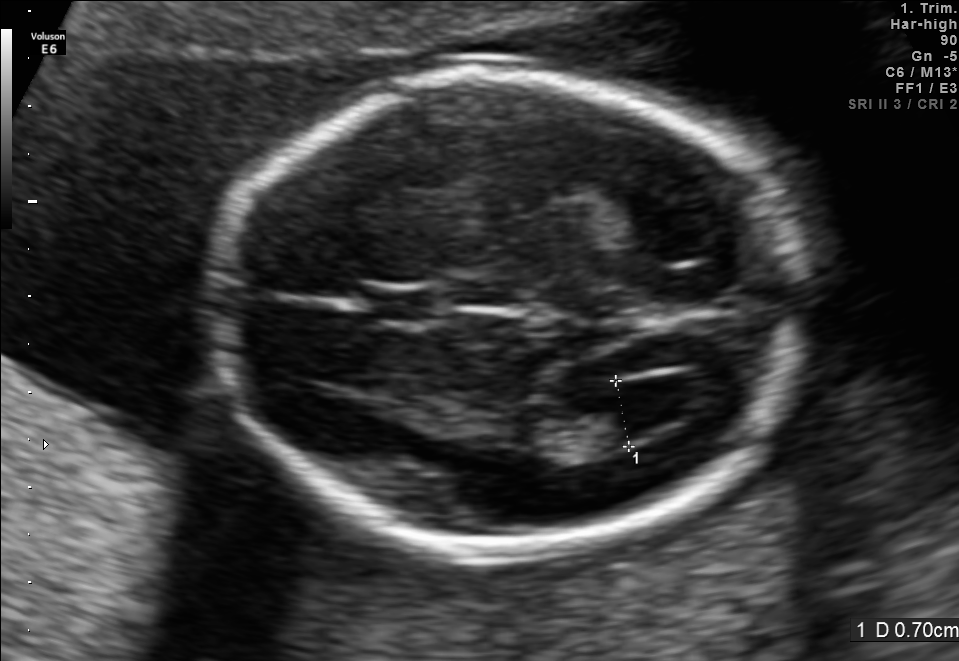
Fetal brain, trans-ventricular plane. Give [x1,y1,x2,y2] bounding boxes for each visible structure among: fetal head, CSP, LV.

Head: [197,56,830,569]
CSP: [367,289,434,320]
Lateral ventricle: [597,371,701,440]